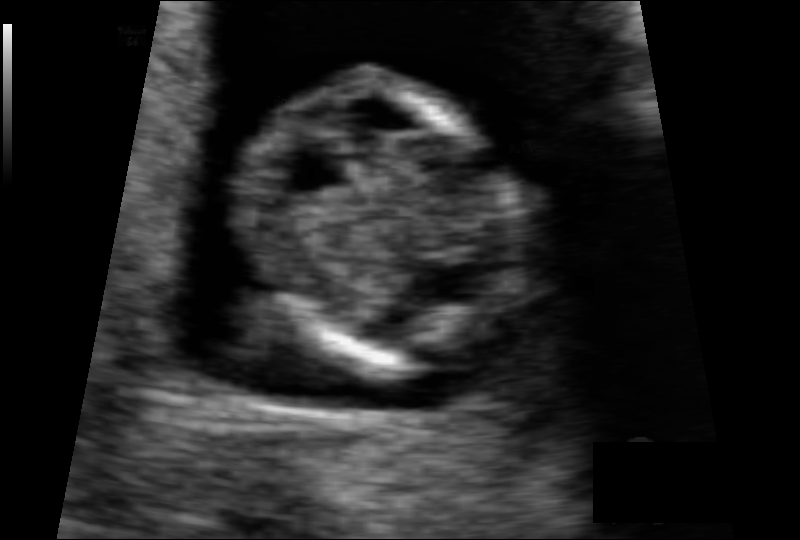
What is the fetal head circumference? Image width is 59.9 mm.

70.1 mm